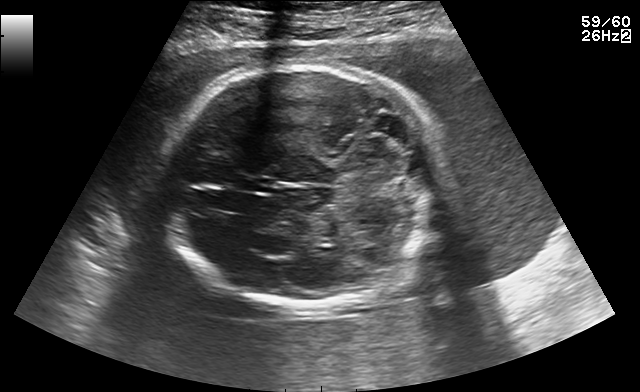
Which standard ultrasound plane is shown: fetal abdomen, fetal brain, fetal femur, fetal thorax, maternal cervix, or other? If it's fetal brain and one of the three standard brain planes (trans-thalamic, trans-cerebellum, trans-ventricular), name which.

Fetal brain (trans-cerebellum plane)